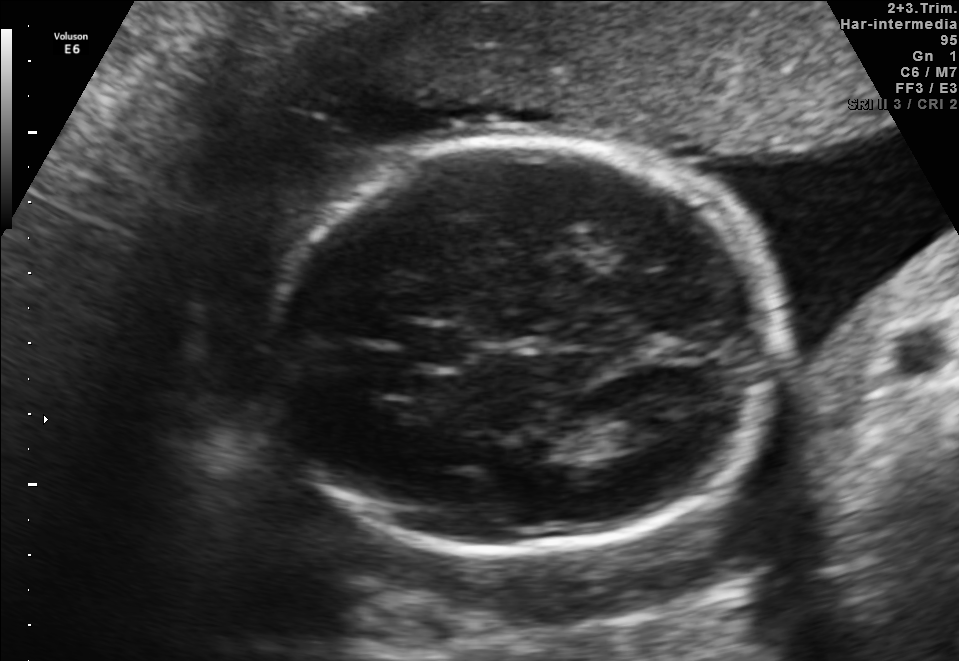
Fetal brain, trans-thalamic plane. Where is the cavum septum pellucidum?

CSP bounding box: [404,324,464,368]